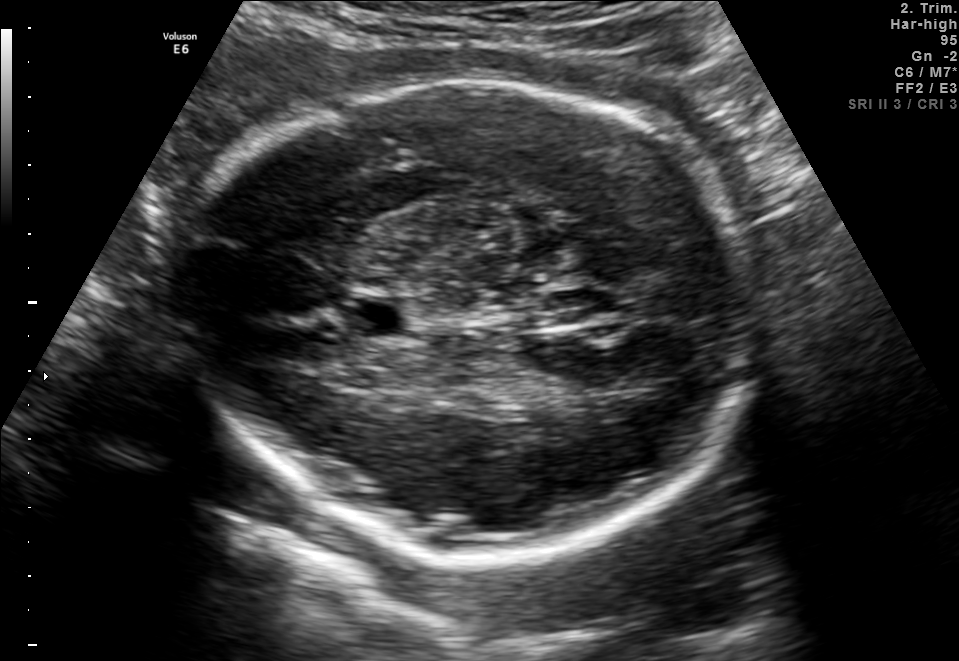
In this fetal brain, trans-thalamic plane, give bounding boxes for the head outline, cavum septum pellucidum (CSP), and lateral ventricle (LV), where visible.

Head: [180,76,751,547]
CSP: [351,297,407,338]